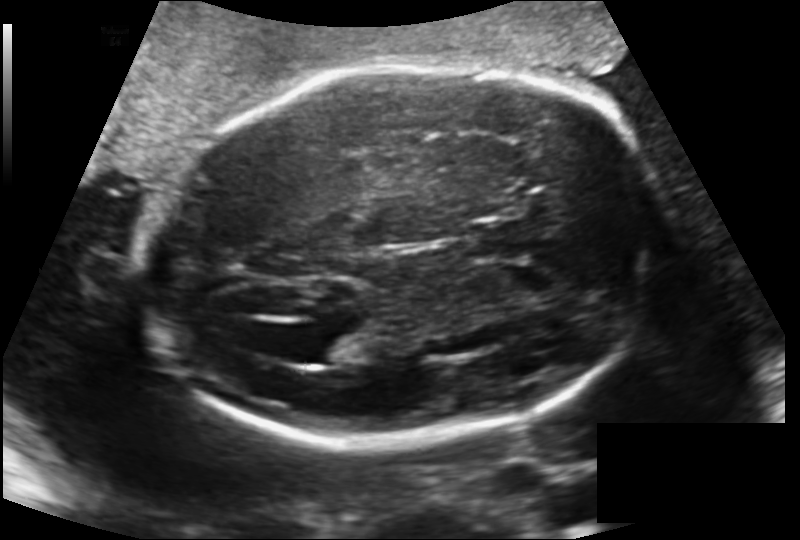
In this fetal head ultrasound, give bounding boxes for the head outline, cavum septum pellucidum (CSP), and lateral ventricle (LV), where visible. Image width: 136.0 mm.

Head: [142,63,668,444]
CSP: [467,216,534,262]
Lateral ventricle: [308,330,361,367]